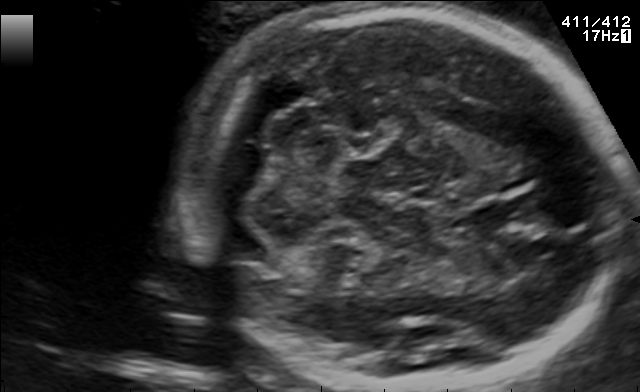
In this fetal brain, trans-cerebellum plane, give bounding boxes for the head outline, cavum septum pellucidum (CSP), and lateral ventricle (LV), where visible.

Head: [191,4,619,387]
CSP: [454,195,522,244]